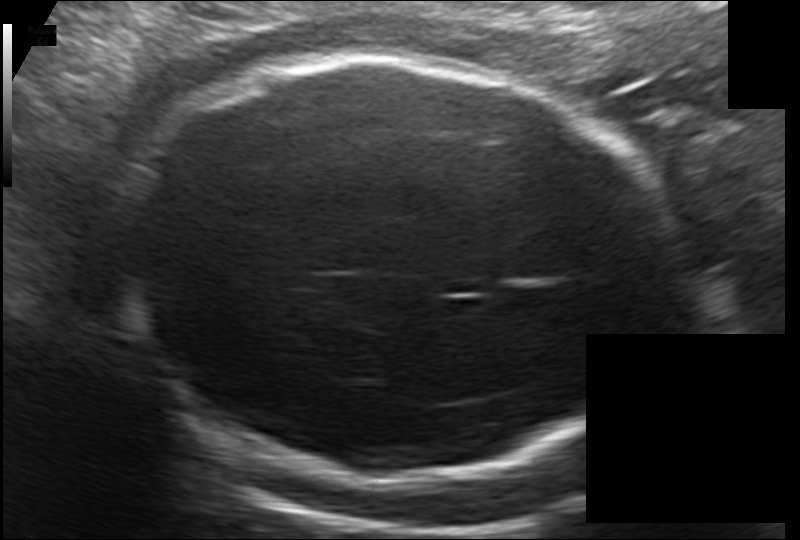
Measure the fetal head circumference shown in this ultrasound image. Image width: 138.0 mm.

Head circumference: 272.7 mm.